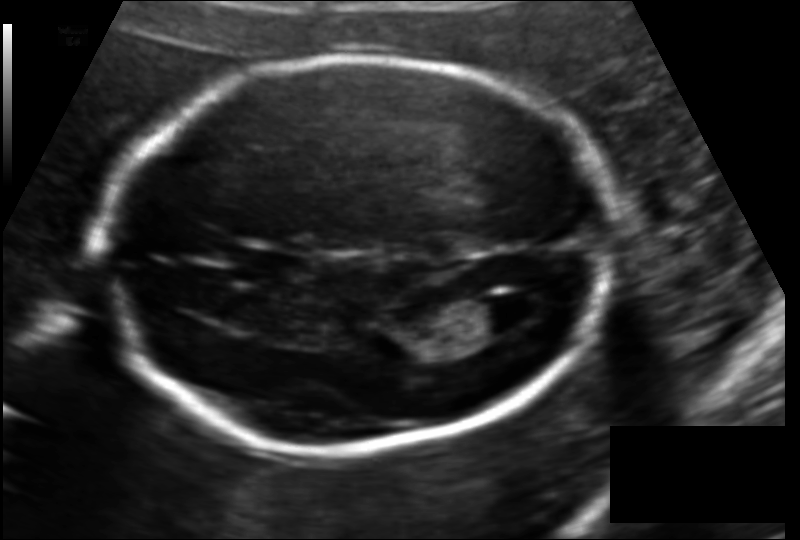
Fetal head ultrasound. Image width: 101.5 mm. Locate the lateral ventricle.

Lateral ventricle: [459,292,520,344]